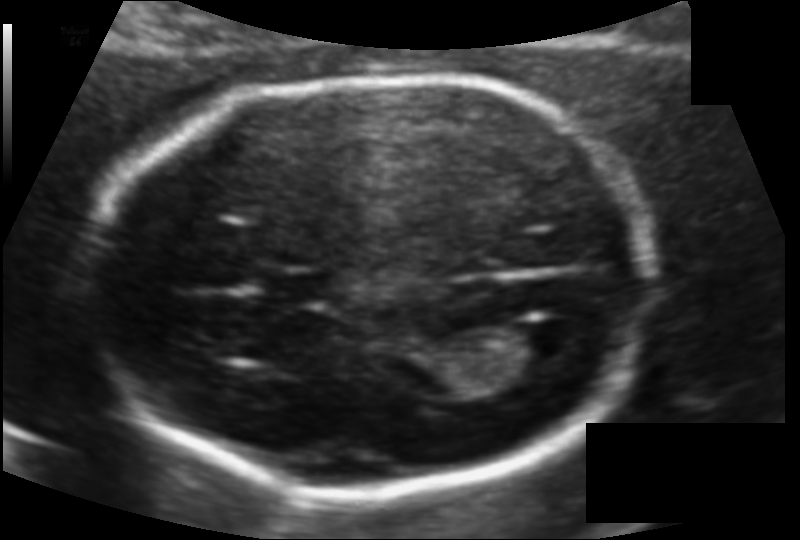
Measure the fetal head circumference shown in this ultrasound image. Image width: 85.2 mm.

Head circumference: 166.7 mm.